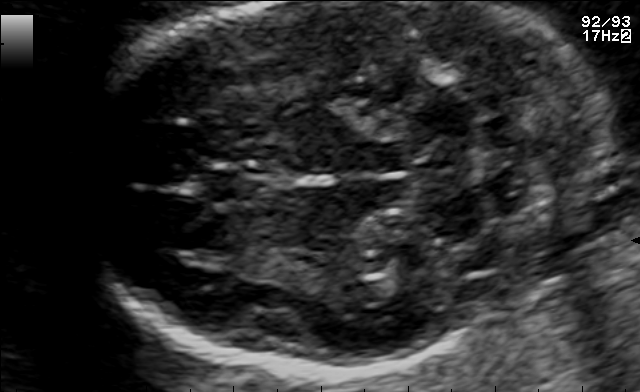
Fetal brain, trans-cerebellum plane. Where is the cavum septum pellucidum?

CSP bounding box: [197,165,274,205]